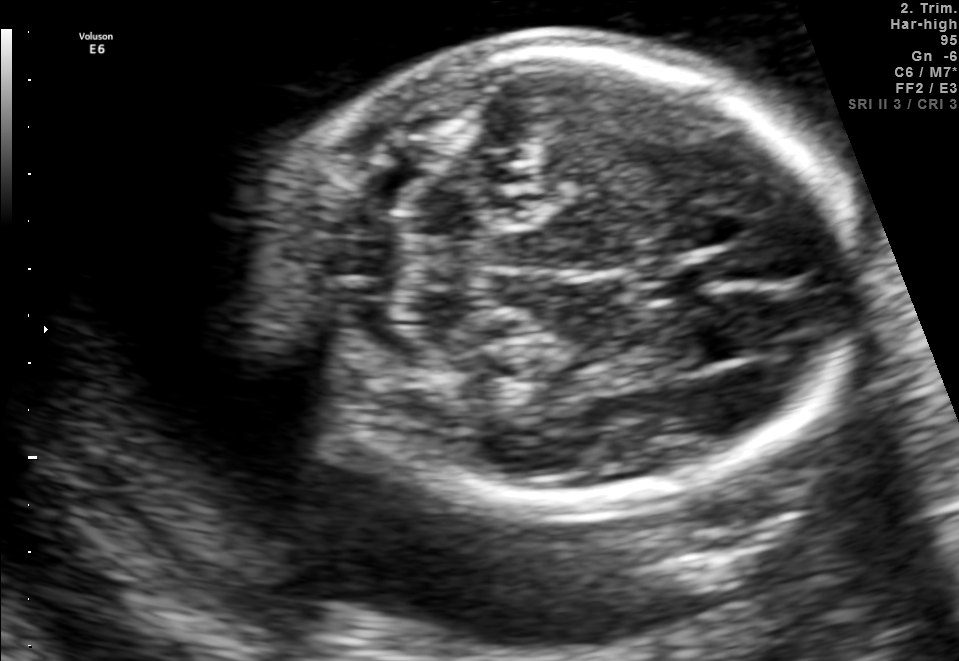
In this fetal brain, trans-cerebellum plane, give bounding boxes for the head outline, cavum septum pellucidum (CSP), and lateral ventricle (LV), where visible.

Head: [253,43,862,498]
CSP: [636,247,723,306]